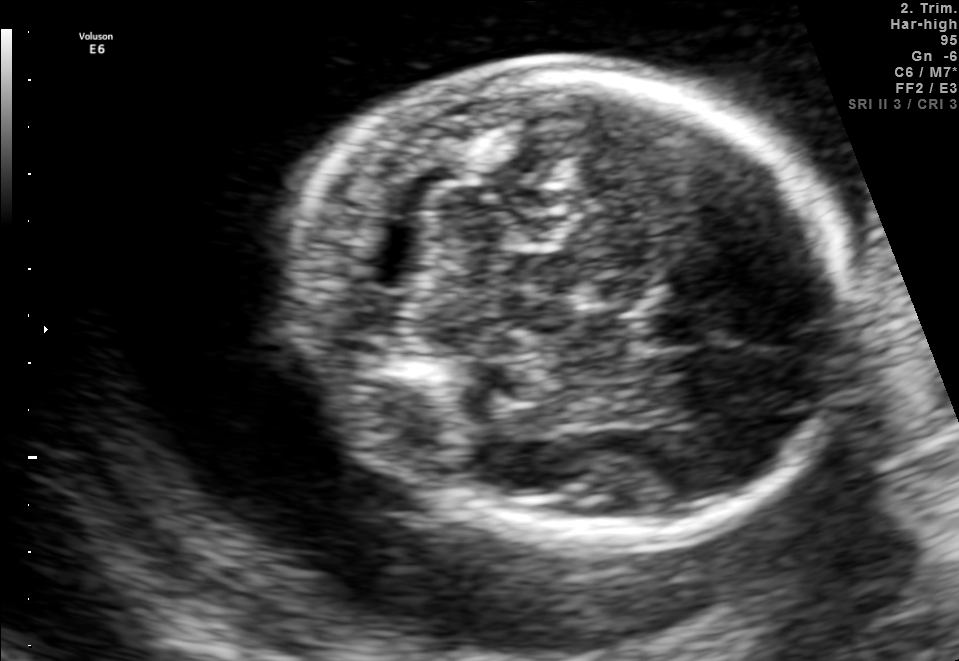
Fetal brain, trans-cerebellum plane. Where is the fetal head?

Head bounding box: [299,72,852,547]